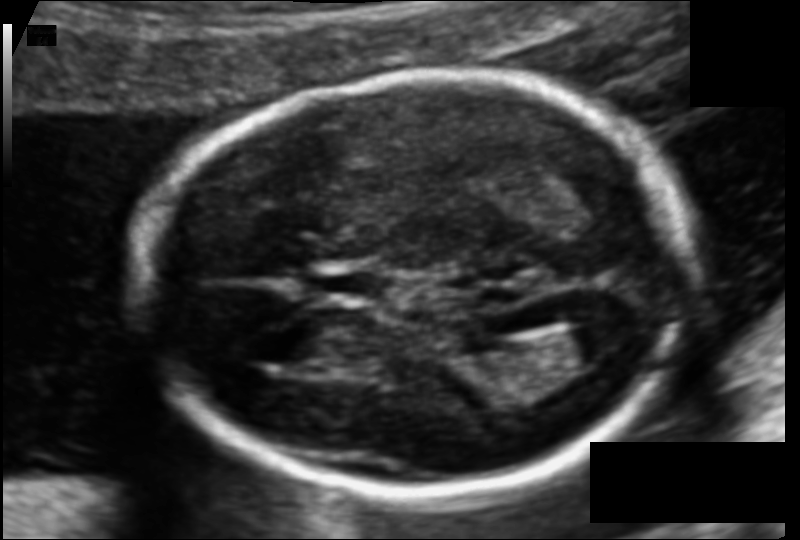
Fetal head ultrasound. Image width: 83.7 mm. Where is the fetal head?

Head bounding box: [140,78,685,489]